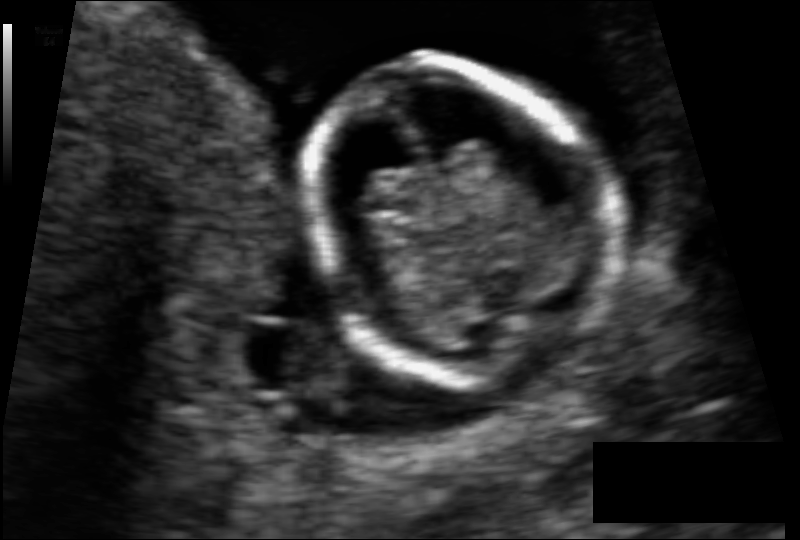
Fetal head ultrasound. Image width: 58.7 mm. Locate the fetal head.

Head: [306,57,617,386]